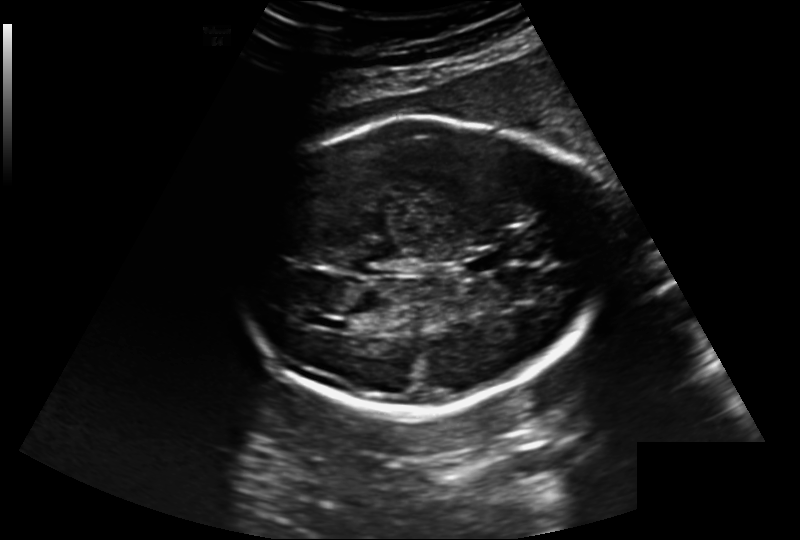
Fetal head ultrasound. Image width: 175.6 mm. Where is the cavum septum pellucidum?

CSP bounding box: [462,251,500,278]